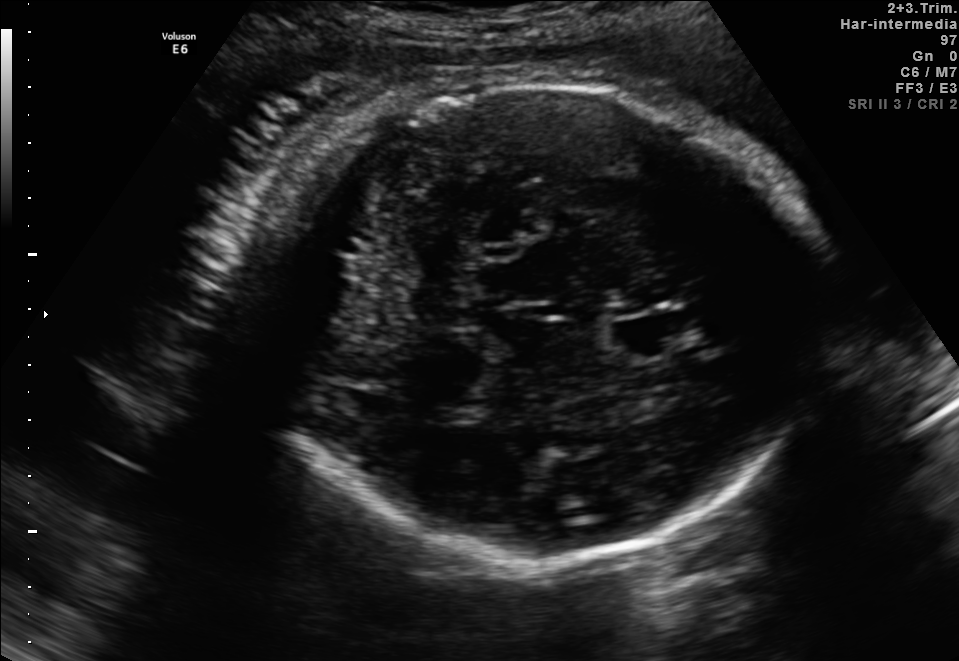
Classify this ultrasound image as one of these — fetal abdomen, fetal brain, fetal femur, fetal thorax, maternal cervix, or other. If it's fetal brain and one of the three standard brain planes (trans-thalamic, trans-cerebellum, trans-ventricular), name which.

Fetal brain (trans-thalamic plane)